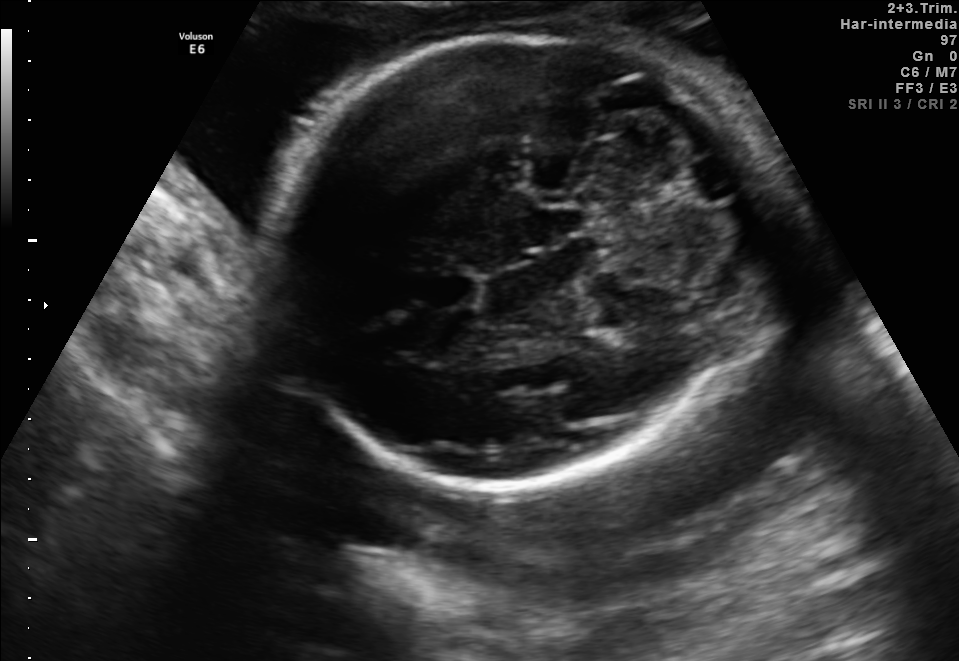
Fetal brain, trans-cerebellum plane. Where is the fetal head?

Head bounding box: [276,30,757,493]